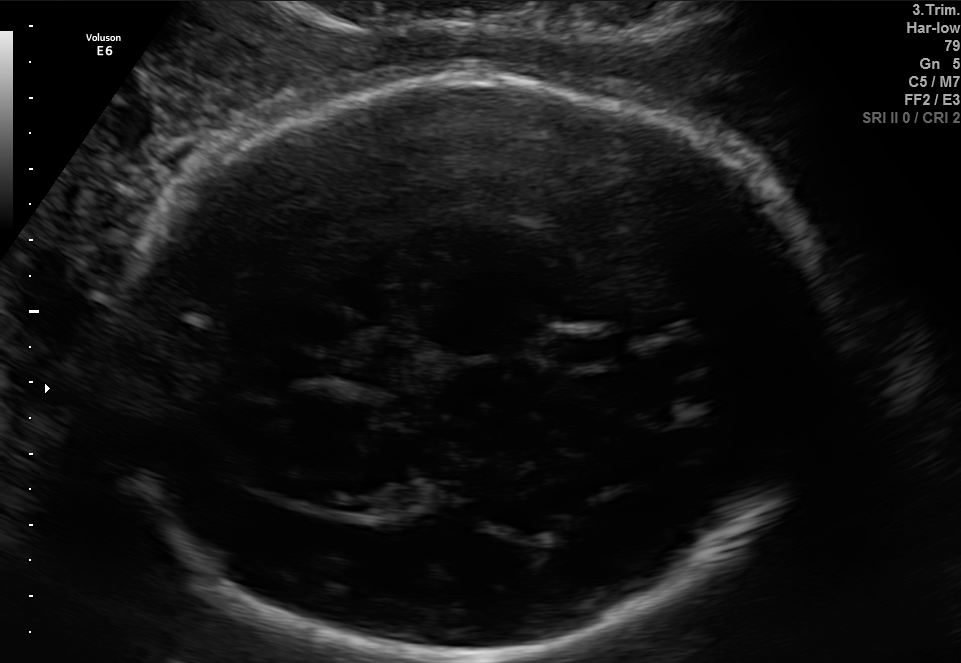
Fetal brain, trans-thalamic plane. Locate the fetal head and, if visible, the cavum septum pellucidum (CSP) and lateral ventricle (LV). Give bounding boxes as [x1,y1,x2,y2].

Head: [99,69,838,660]
CSP: [552,336,615,360]